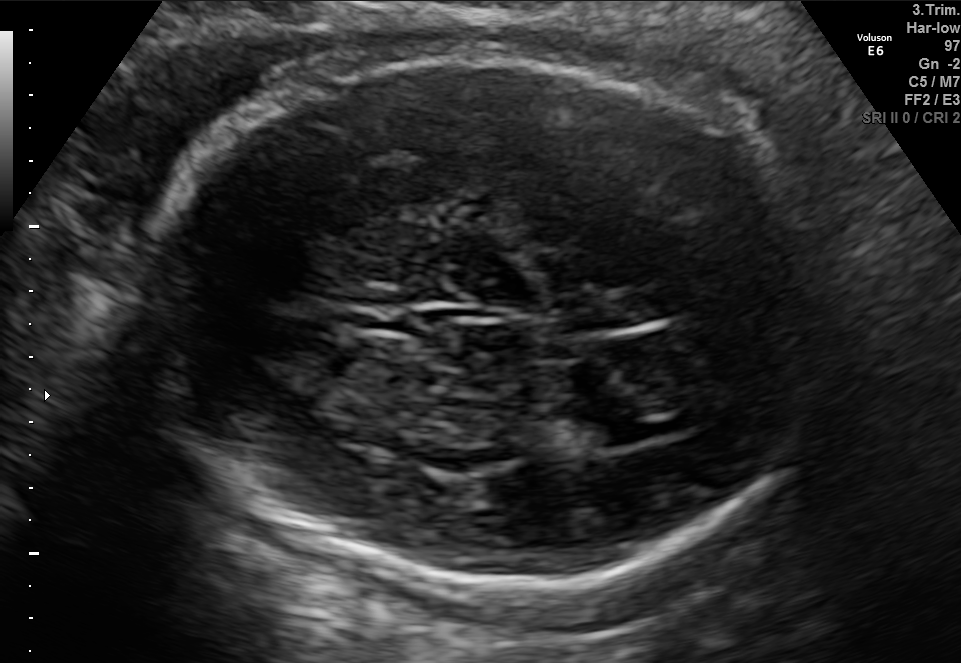
Fetal brain, trans-ventricular plane. Give [x1,y1,x2,y2] bounding boxes for each visible structure among: fetal head, CSP, LV.

Head: [141,51,838,590]
CSP: [342,295,421,337]
Lateral ventricle: [605,419,657,447]